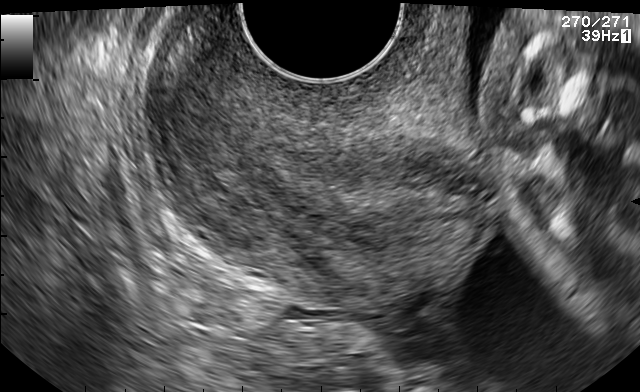
Identify the standard plane in this ultrasound image: fetal abdomen, fetal brain, fetal femur, fetal thorax, maternal cervix, or other. If it's fetal brain and one of the three standard brain planes (trans-thalamic, trans-cerebellum, trans-ventricular), name which.

Maternal cervix